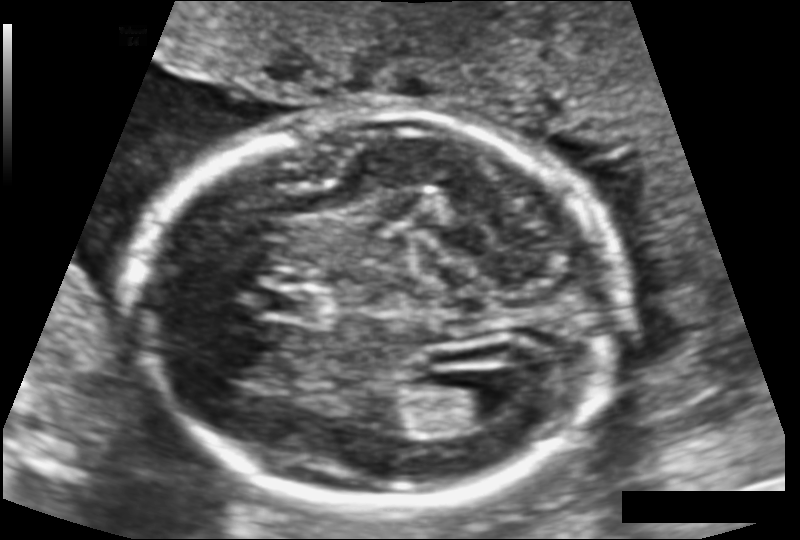
What is the fetal head circumference? Image width is 99.5 mm.

179.0 mm